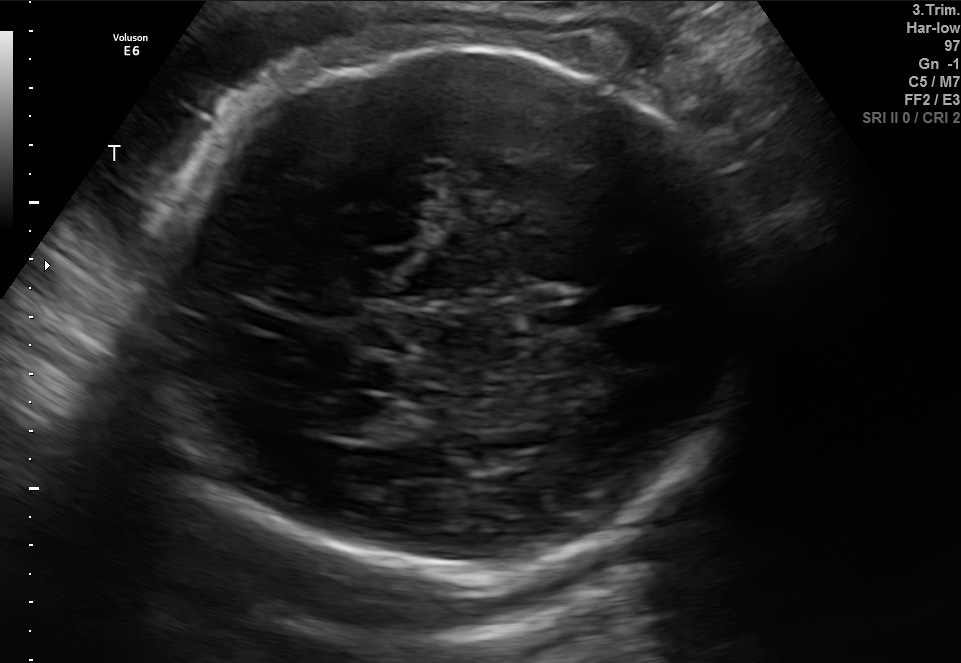
In this fetal brain, trans-thalamic plane, give the bounding box of the fetal head.

[168,43,751,594]